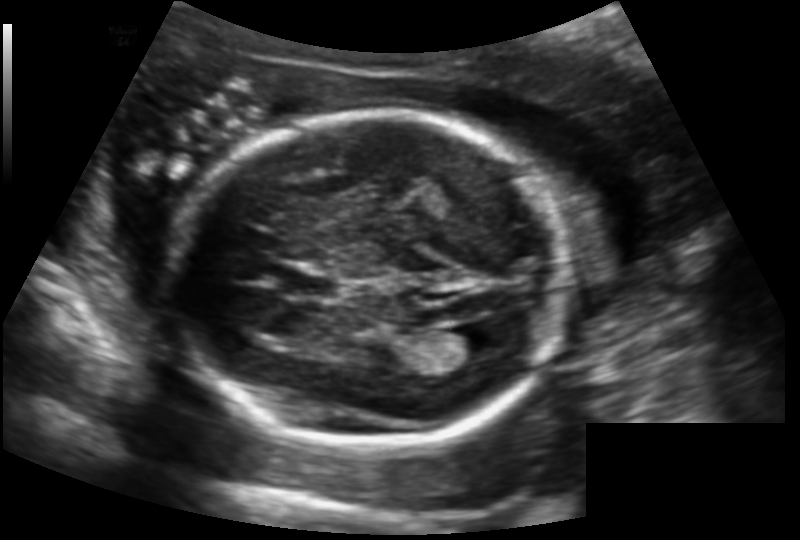
In this fetal head ultrasound, give the bounding box of the fetal head. Image width: 117.4 mm.

[172,113,568,449]